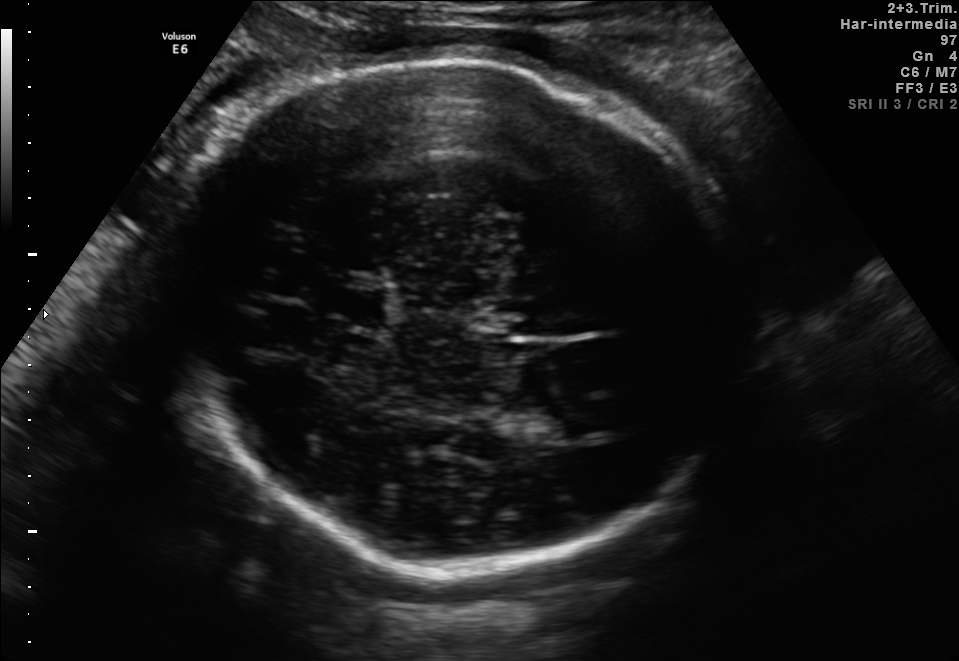
Fetal brain, trans-thalamic plane. Locate the fetal head and, if visible, the cavum septum pellucidum (CSP) and lateral ventricle (LV). Give bounding boxes as [x1,y1,x2,y2].

Head: [157,56,734,563]
CSP: [337,286,387,330]
Lateral ventricle: [544,397,616,441]